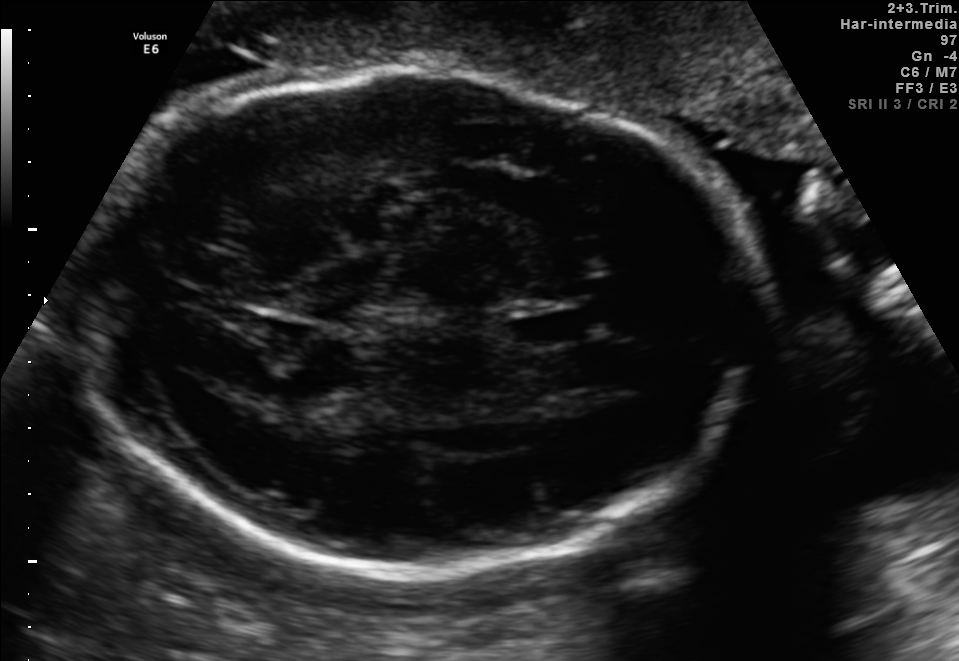
Fetal brain, trans-thalamic plane. Locate the fetal head and, if visible, the cavum septum pellucidum (CSP) and lateral ventricle (LV). Give bounding boxes as [x1,y1,x2,y2].

Head: [76,70,755,575]
CSP: [508,307,588,353]